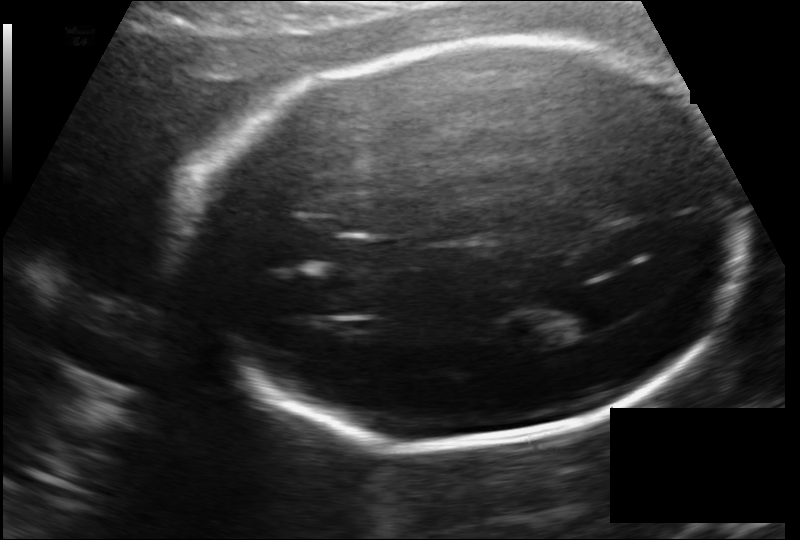
Measure the fetal head circumference shown in this ultrasound image. Image width: 112.6 mm.

Head circumference: 225.8 mm.